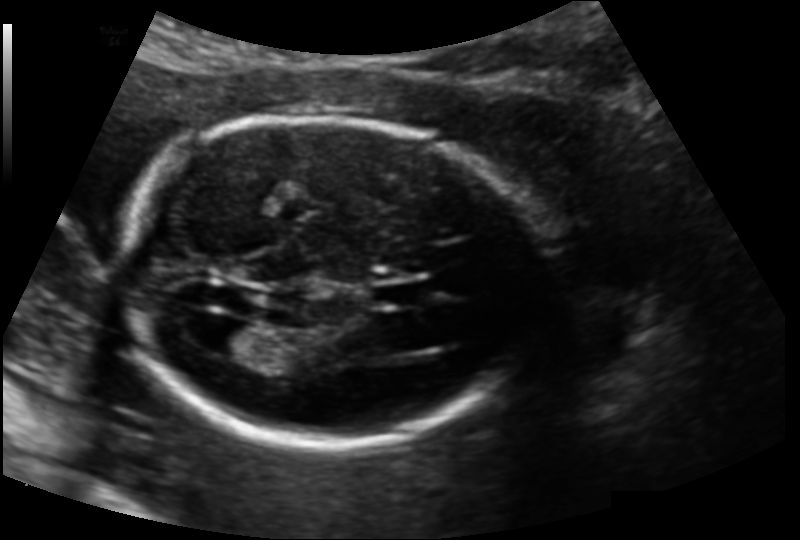
In this fetal head ultrasound, give bounding boxes for the head outline, cavum septum pellucidum (CSP), and lateral ventricle (LV), where visible. Image width: 111.6 mm.

Head: [117,118,536,448]
CSP: [372,277,428,311]
Lateral ventricle: [201,315,269,363]